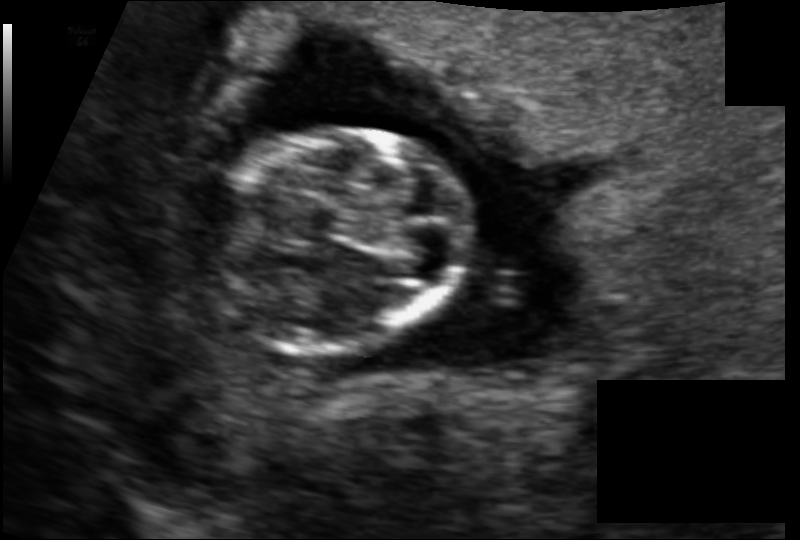
Fetal head ultrasound. Image width: 77.7 mm. Give [x1,y1,x2,y2] bounding boxes for each visible structure among: fetal head, CSP, LV.

Head: [204,129,468,349]